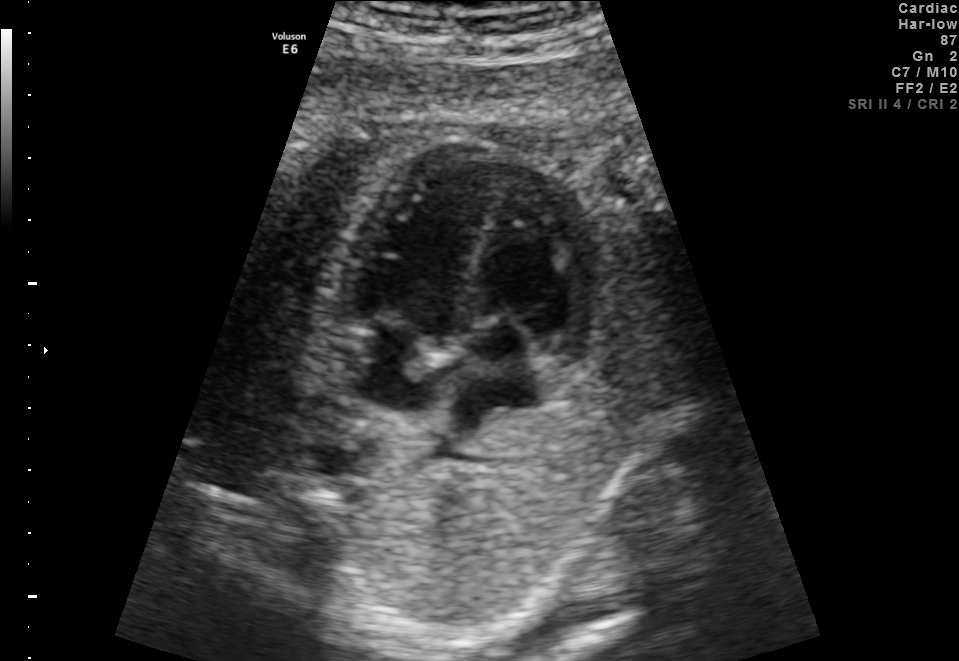
Classify this ultrasound image as one of these — fetal abdomen, fetal brain, fetal femur, fetal thorax, maternal cervix, or other. If it's fetal brain and one of the three standard brain planes (trans-thalamic, trans-cerebellum, trans-ventricular), name which.

Fetal thorax